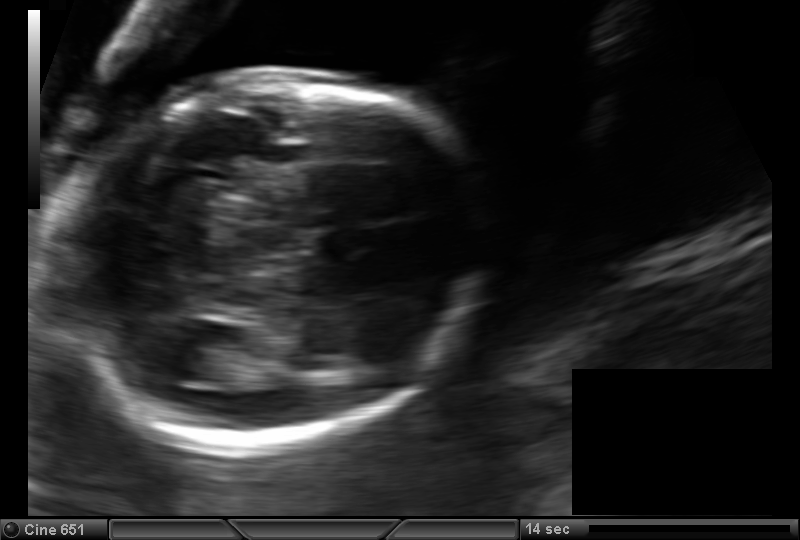
Measure the fetal head circumference shown in this ultrasound image. Image width: 106.1 mm.

Head circumference: 166.7 mm.